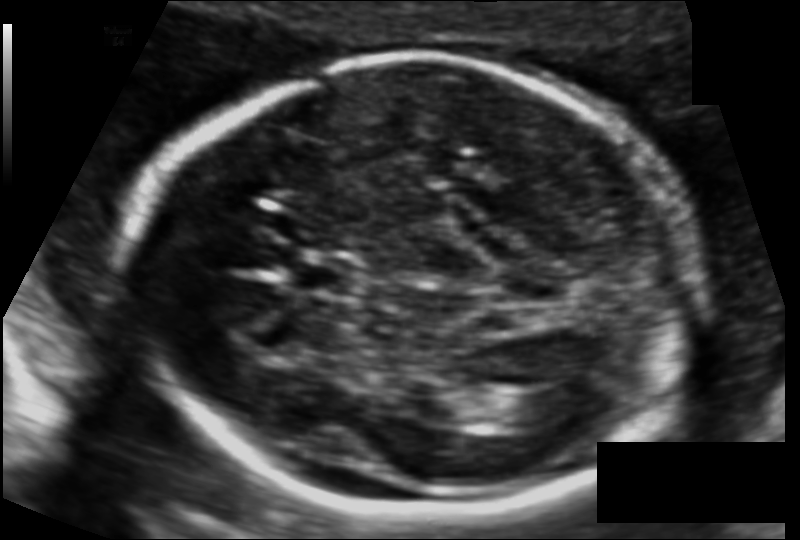
In this fetal head ultrasound, give the bounding box of the cavum septum pellucidum. Image width: 89.5 mm.

[284,252,352,297]